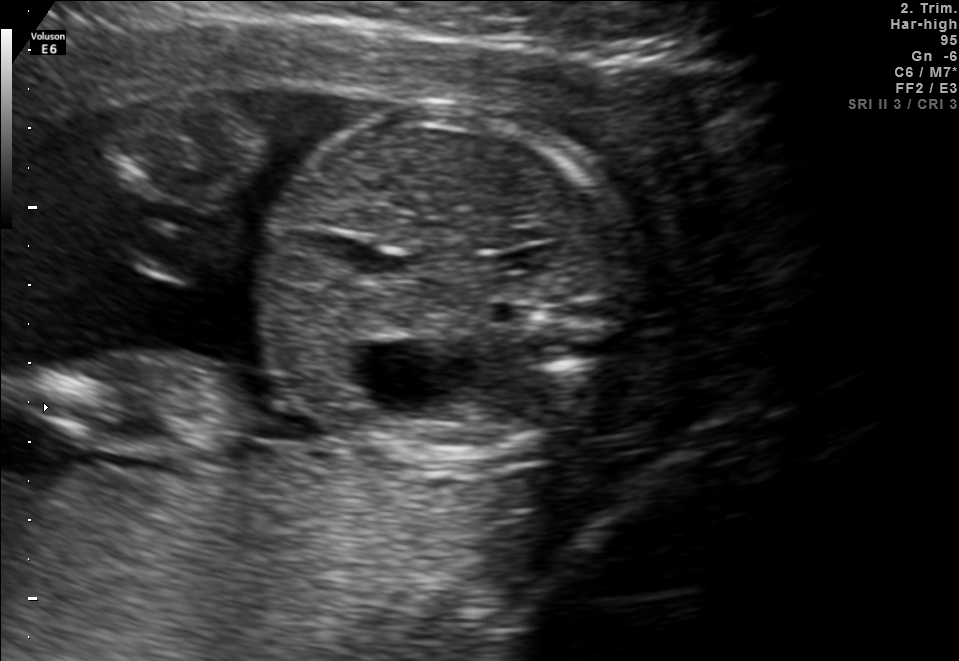
Classify this ultrasound image as one of these — fetal abdomen, fetal brain, fetal femur, fetal thorax, maternal cervix, or other. If it's fetal brain and one of the three standard brain planes (trans-thalamic, trans-cerebellum, trans-ventricular), name which.

Fetal abdomen